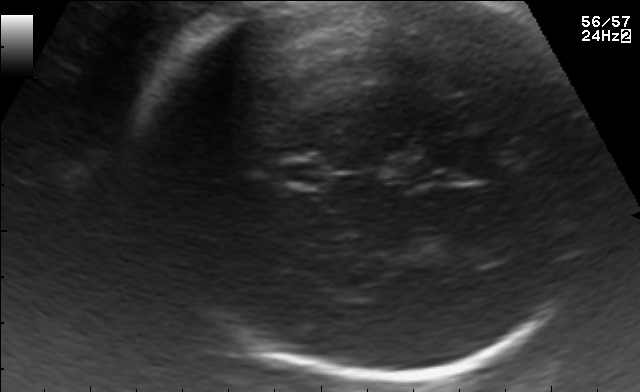
Fetal brain, trans-thalamic plane. Locate the fetal head and, if visible, the cavum septum pellucidum (CSP) and lateral ventricle (LV). Give bounding boxes as [x1,y1,x2,y2].

Head: [137,1,602,377]
CSP: [283,164,321,182]